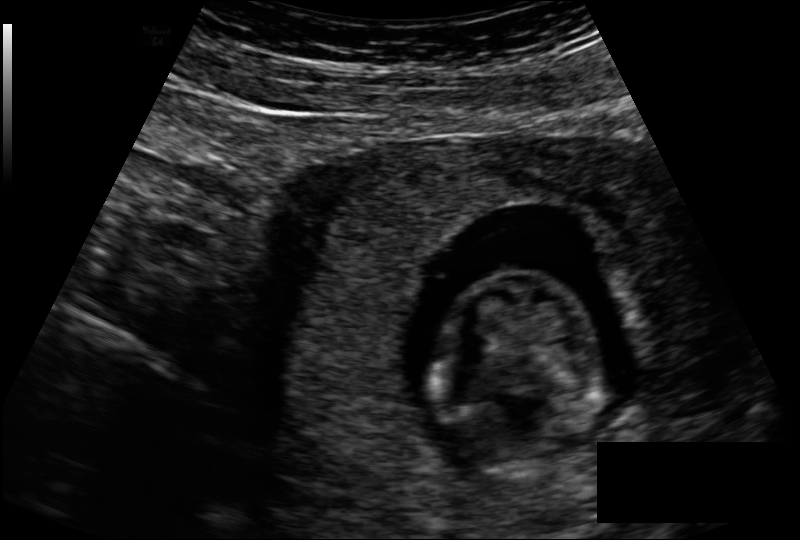
Estimate the fetal head circumference from this 2D ultrasound.

Head circumference: 77.6 mm (image width 104.8 mm).